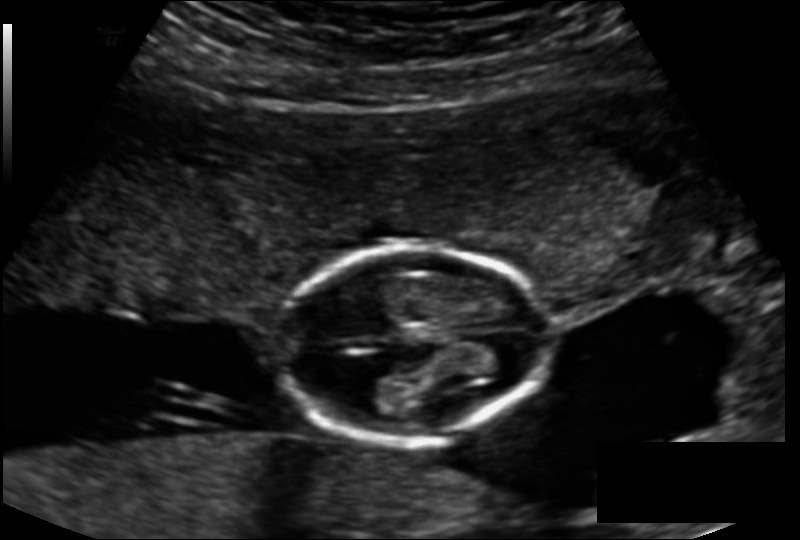
Estimate the fetal head circumference from this 2D ultrasound. Image width: 114.3 mm.

Head circumference: 111.5 mm.